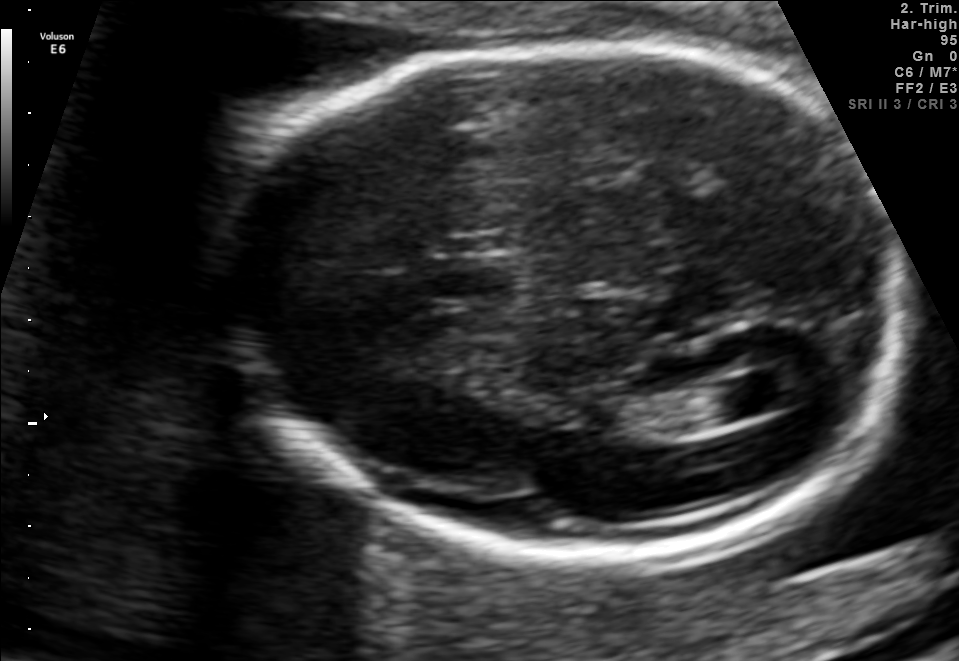
Fetal brain, trans-ventricular plane. Where is the lateral ventricle?

Lateral ventricle bounding box: [701,361,806,430]